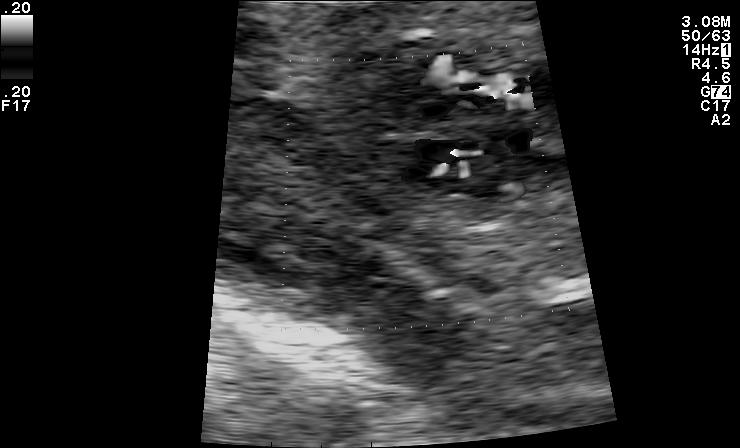
Classify this ultrasound image as one of these — fetal abdomen, fetal brain, fetal femur, fetal thorax, maternal cervix, or other. If it's fetal brain and one of the three standard brain planes (trans-thalamic, trans-cerebellum, trans-ventricular), name which.

Other